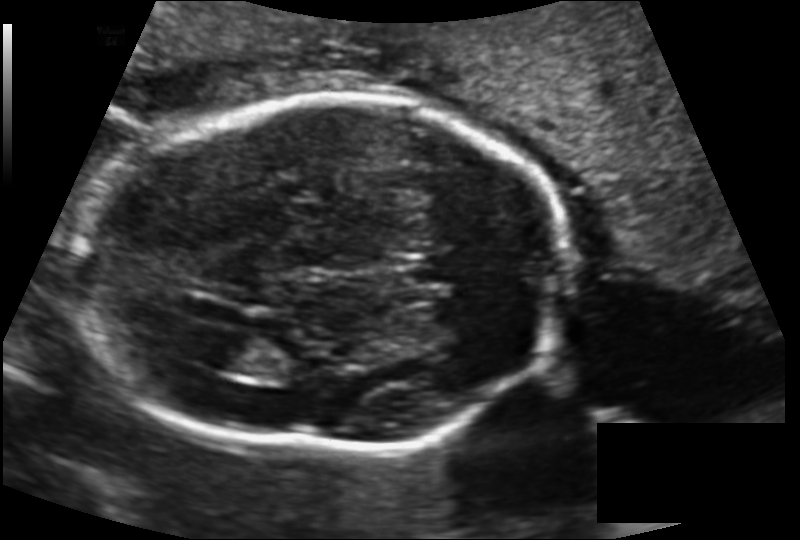
From this fetal ultrasound, estimate the head circumference (image width 114.0 mm).

Head circumference: 194.6 mm.